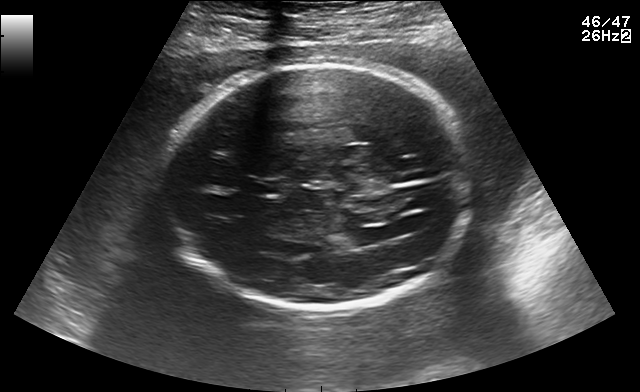
Fetal brain, trans-ventricular plane. Locate the fetal head.

Head: [160,59,476,317]